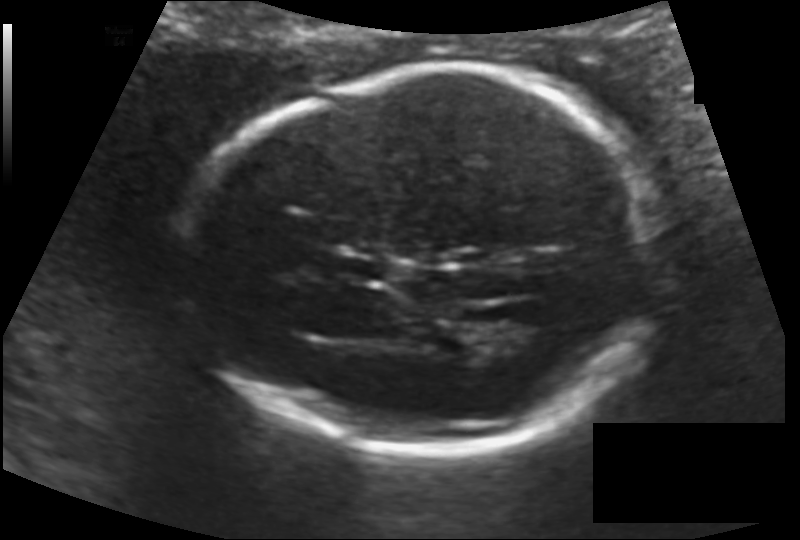
What is the fetal head circumference? Image width is 102.3 mm.

177.0 mm